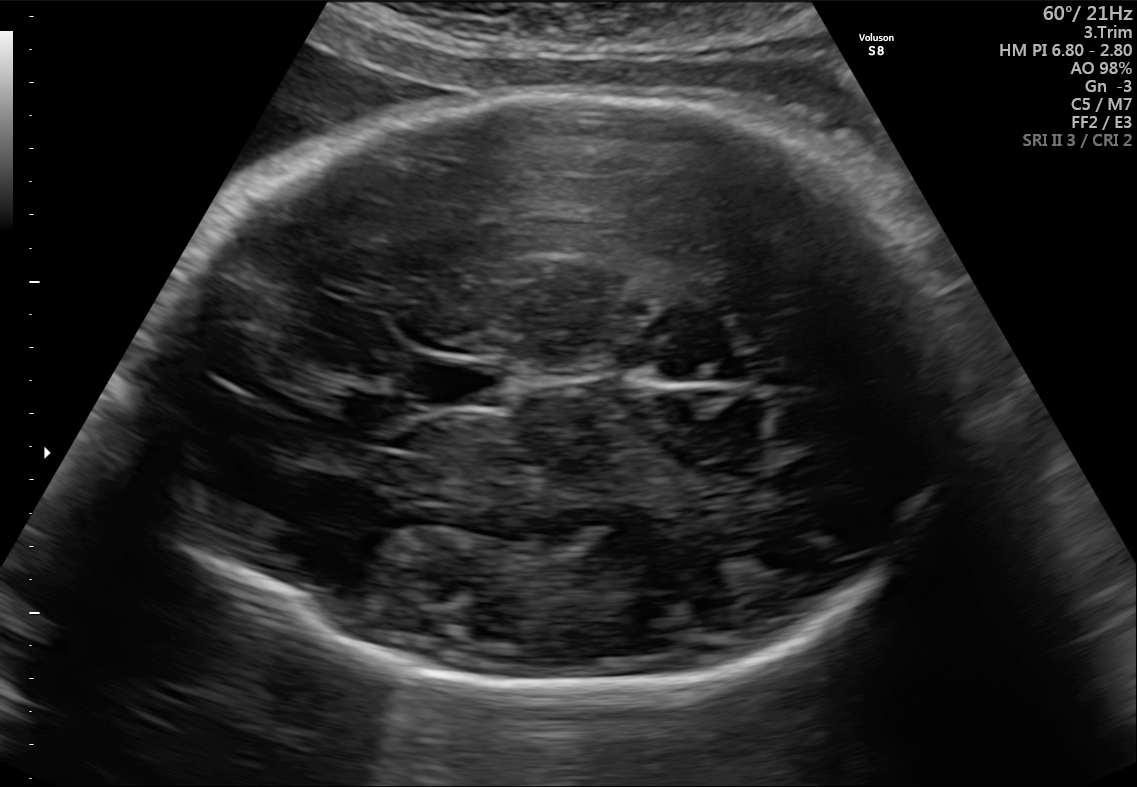
Fetal brain, trans-thalamic plane. Give [x1,y1,x2,y2] bounding boxes for each visible structure among: fetal head, CSP, LV.

Head: [130,92,966,693]
CSP: [424,359,500,410]